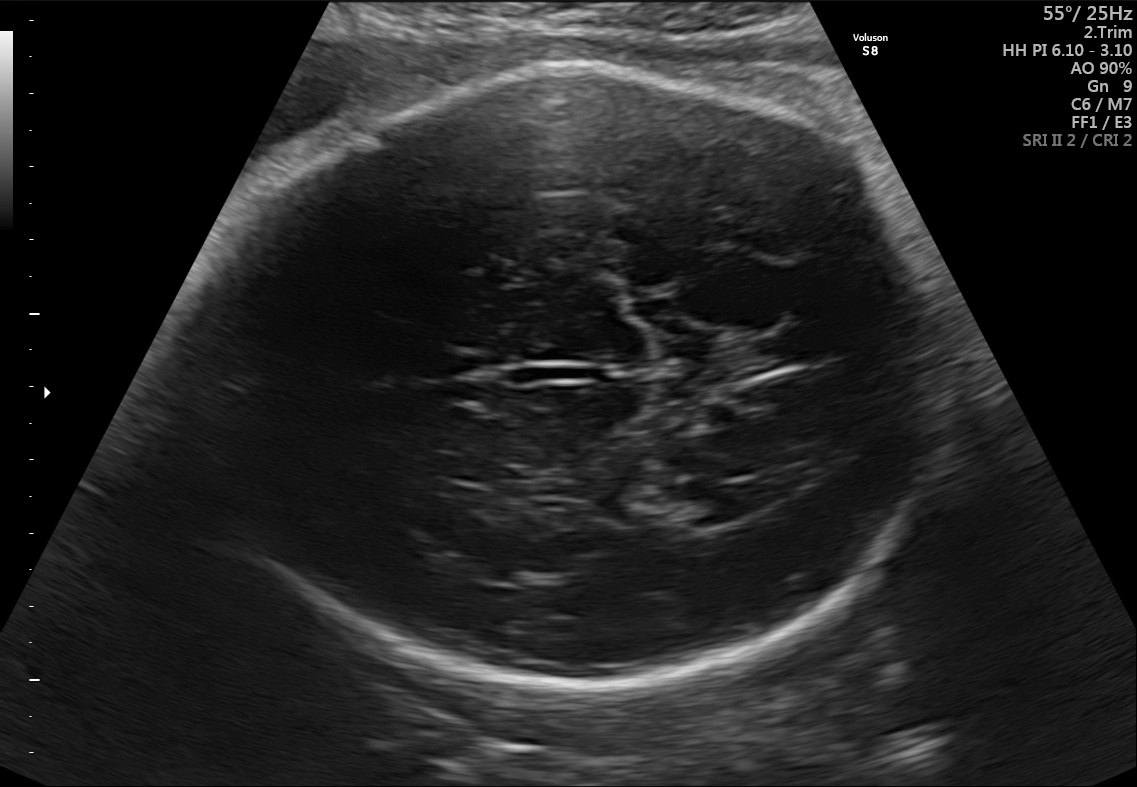
Fetal brain, trans-ventricular plane. Give [x1,y1,x2,y2] bounding boxes for each visible structure among: fetal head, CSP, LV.

Head: [186,65,953,691]